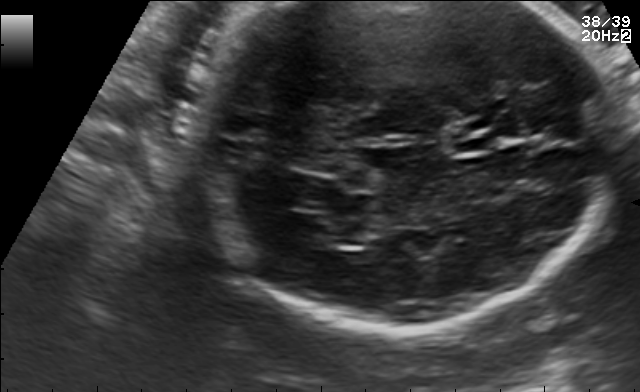
Fetal brain, trans-cerebellum plane. Where is the cavum septum pellucidum?

CSP bounding box: [448,129,494,159]